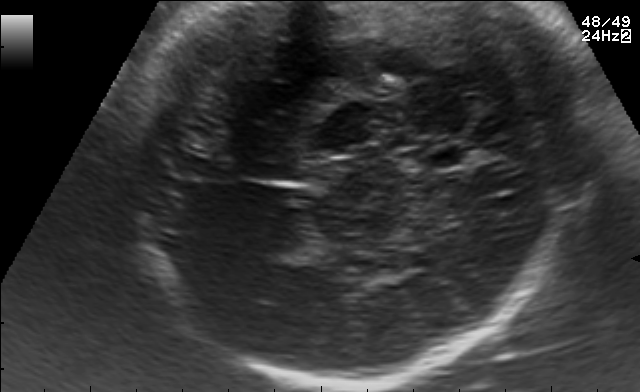
Fetal brain, trans-thalamic plane. Give [x1,y1,x2,y2] bounding boxes for each visible structure among: CSP, LV.

CSP: [414,143,461,171]